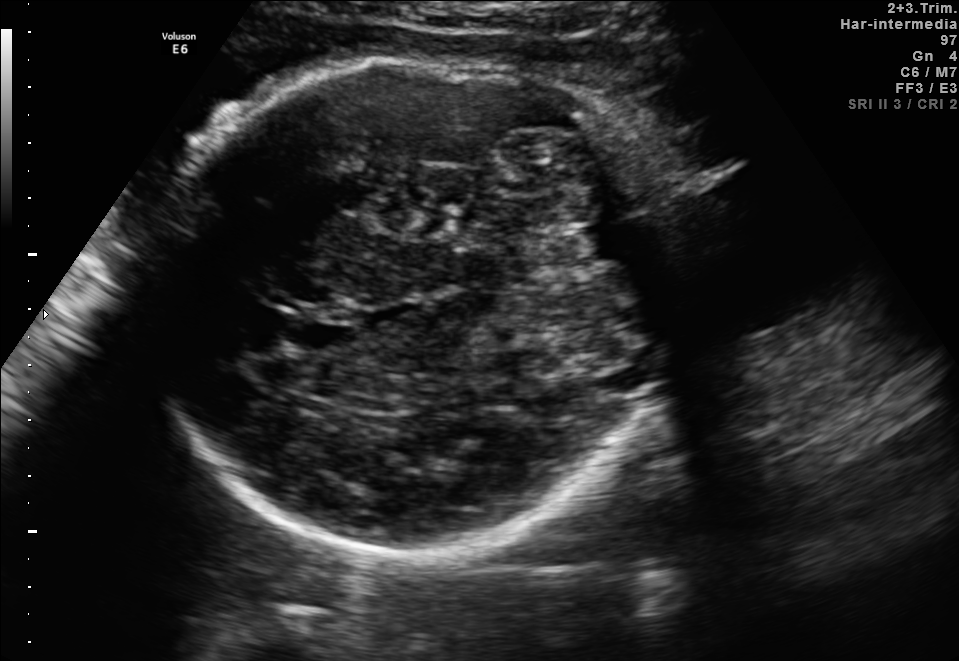
In this fetal brain, trans-thalamic plane, give bounding boxes for the head outline, cavum septum pellucidum (CSP), and lateral ventricle (LV), where visible.

Head: [131,61,672,558]
CSP: [288,314,357,350]